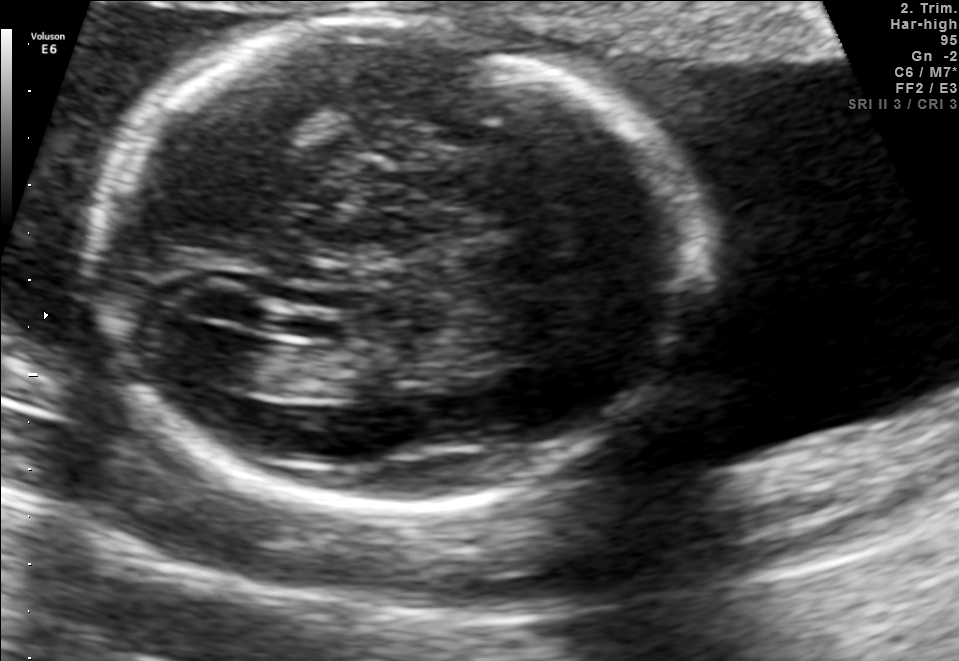
In this fetal brain, trans-ventricular plane, give the bounding box of the fetal head.

[81,6,708,523]